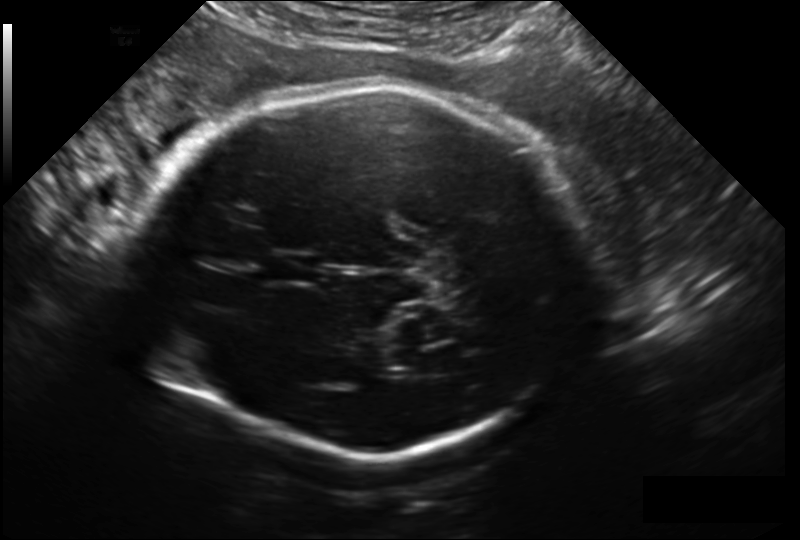
Estimate the fetal head circumference from this 2D ultrasound. Image width: 167.2 mm.

Head circumference: 283.0 mm.